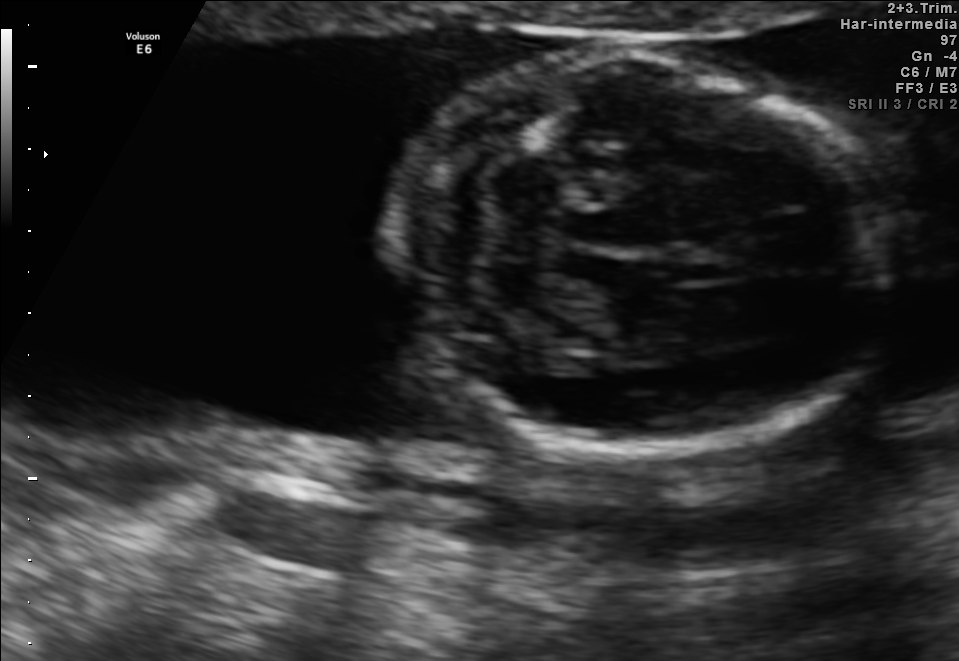
Fetal brain, trans-cerebellum plane. Give [x1,y1,x2,y2] bounding boxes for each visible structure among: fetal head, CSP, LV.

Head: [393,51,892,458]